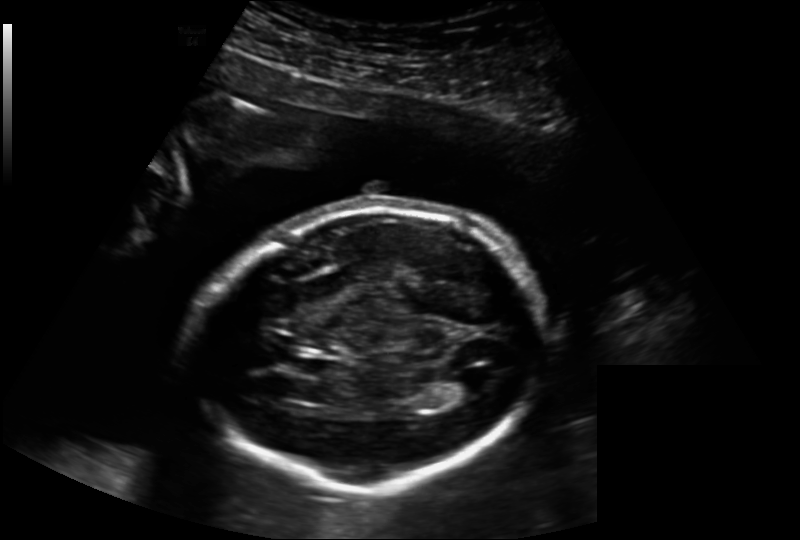
In this fetal head ultrasound, give the bounding box of the cavum septum pellucidum. Image width: 161.7 mm.

[286,351,333,380]